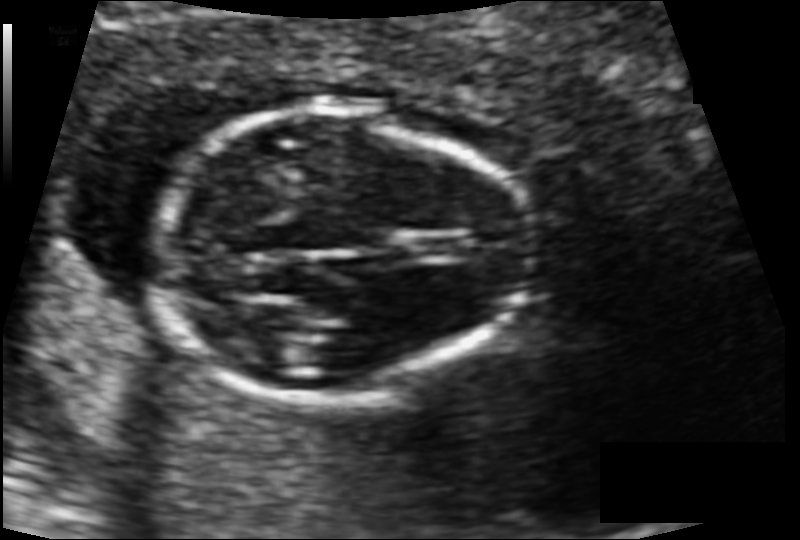
What is the fetal head circumference? Image width is 71.4 mm.

96.1 mm